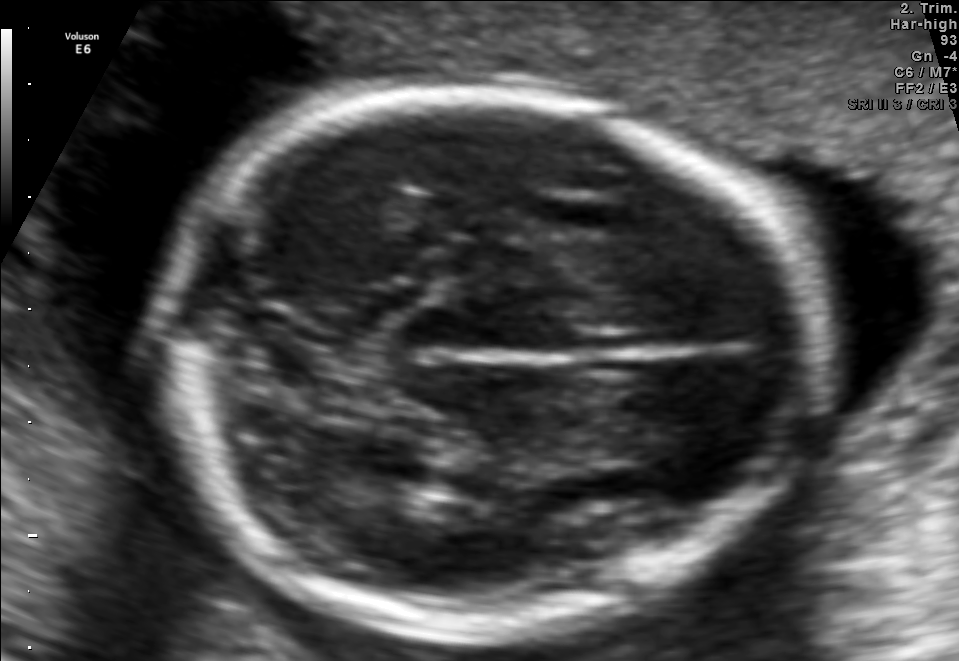
Fetal brain, trans-thalamic plane. Locate the fetal head and, if visible, the cavum septum pellucidum (CSP) and lateral ventricle (LV). Give bounding boxes as [x1,y1,x2,y2].

Head: [149,96,816,631]